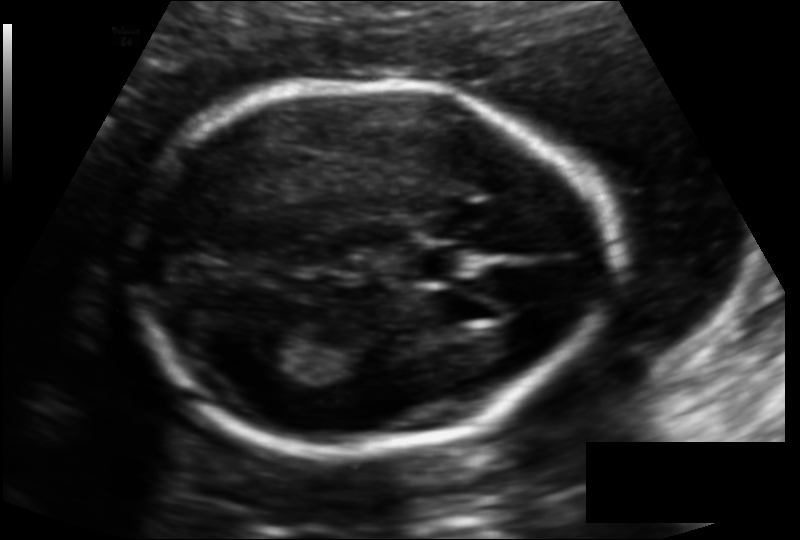
In this fetal head ultrasound, give the bounding box of the fetal head. Image width: 96.8 mm.

[127,84,605,451]